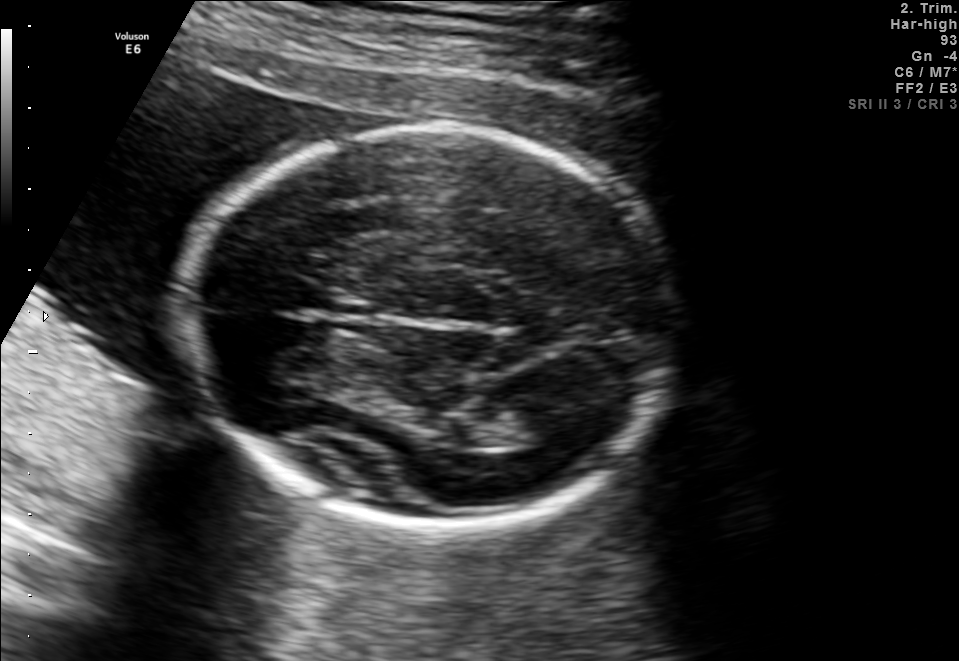
Fetal brain, trans-thalamic plane. Where is the fetal head?

Head bounding box: [183,127,676,522]